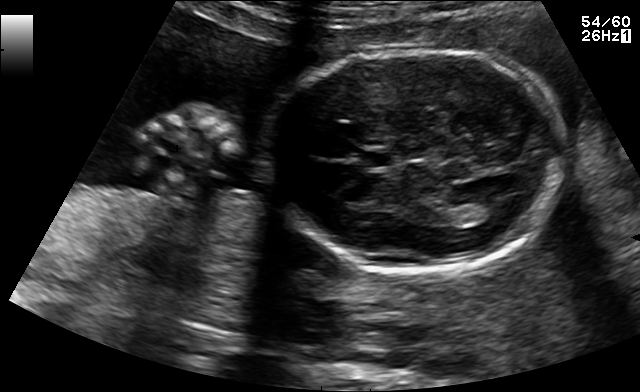
Fetal brain, trans-thalamic plane. Locate the lateral ventricle.

Lateral ventricle: [470,195,515,225]